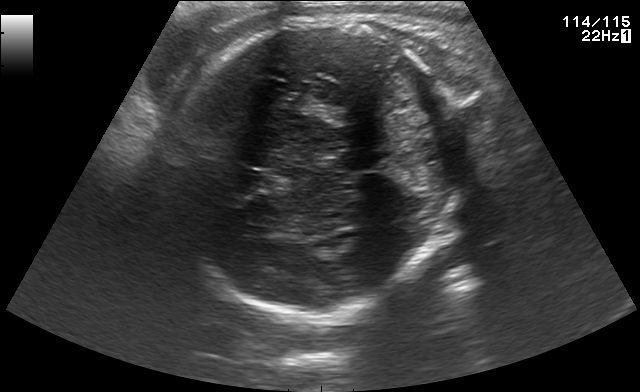
In this fetal brain, trans-thalamic plane, give bounding boxes for the head outline, cavum septum pellucidum (CSP), and lateral ventricle (LV), where visible.

Head: [166,24,466,313]